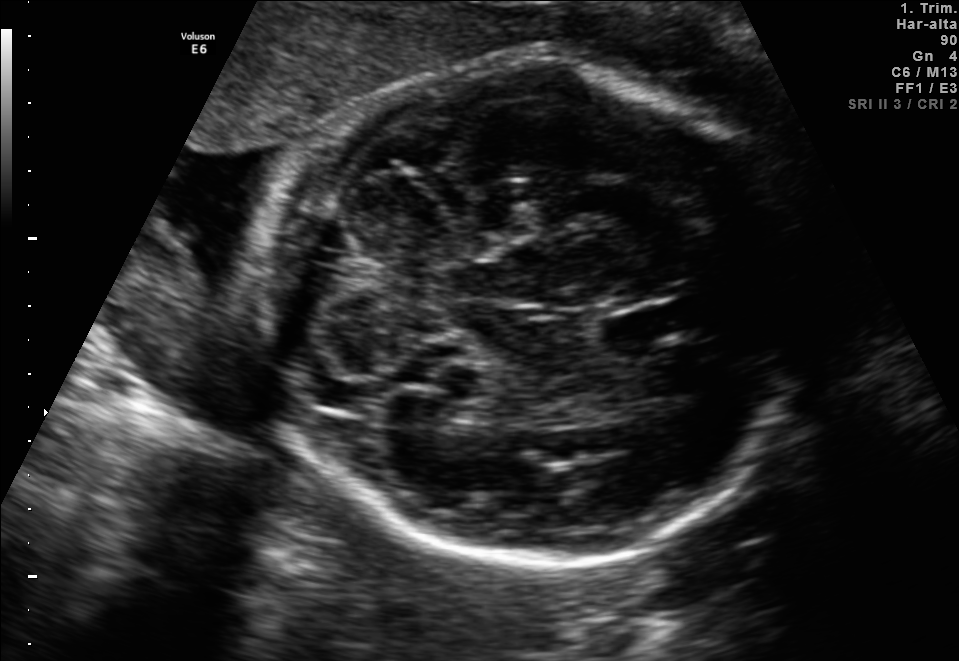
Fetal brain, trans-cerebellum plane. Locate the cavum septum pellucidum.

CSP: [594,299,681,354]